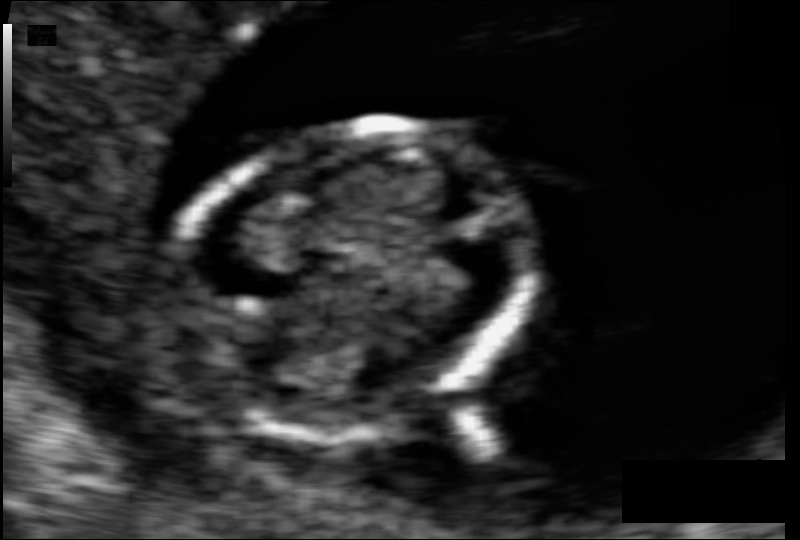
In this fetal head ultrasound, give bounding boxes for the head outline, cavum septum pellucidum (CSP), and lateral ventricle (LV), where visible. Image width: 54.9 mm.

Head: [177,121,536,440]